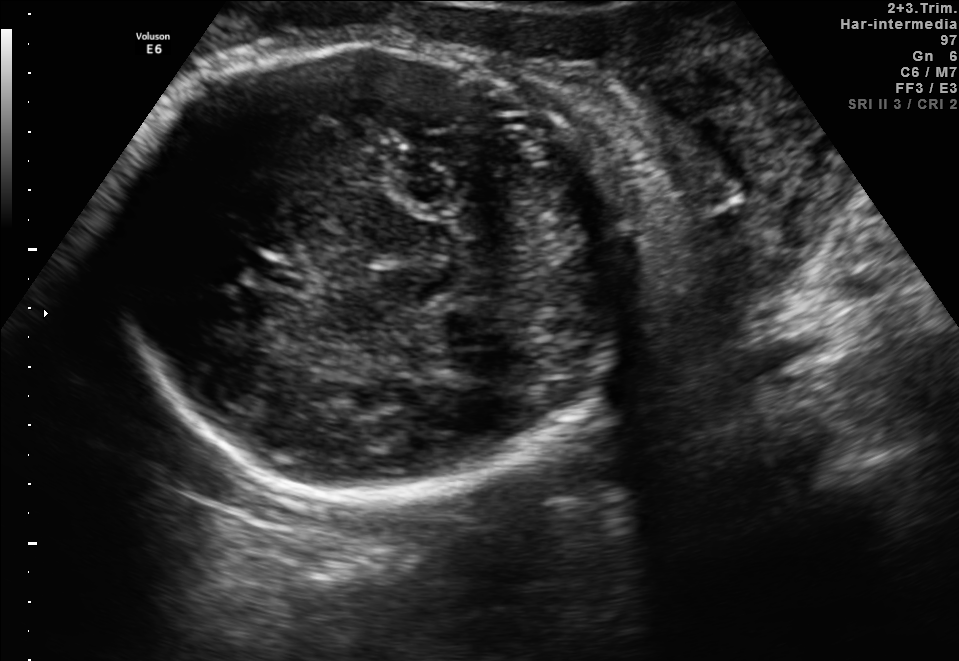
Fetal brain, trans-thalamic plane. Locate the fetal head.

Head: [108,38,641,489]